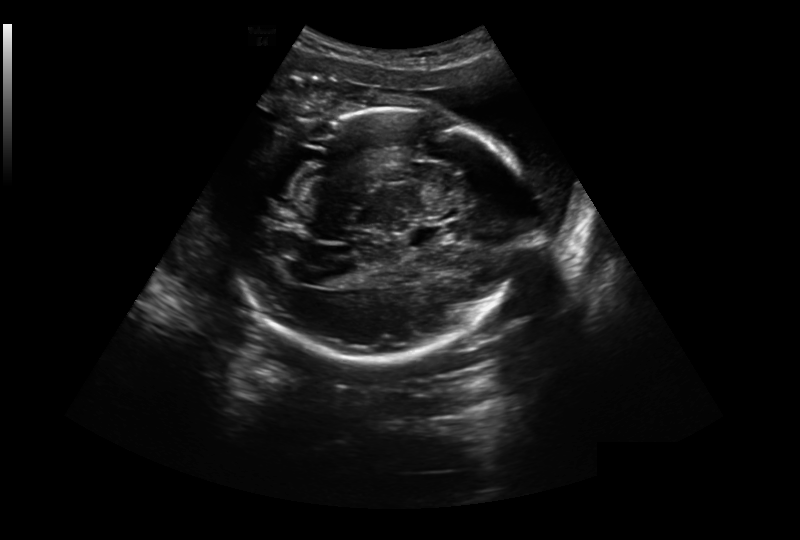
In this fetal head ultrasound, give the bounding box of the cavum septum pellucidum. Image width: 243.0 mm.

[405,222,445,249]